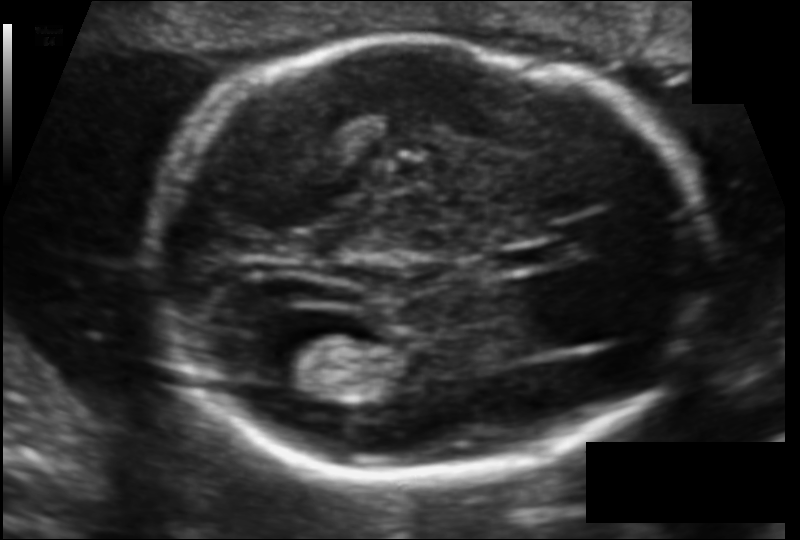
Fetal head ultrasound. Image width: 84.9 mm. Give [x1,y1,x2,y2] bounding boxes for each visible structure among: fetal head, CSP, LV.

Head: [155,38,703,475]
CSP: [496,233,569,277]
Lateral ventricle: [252,335,343,390]